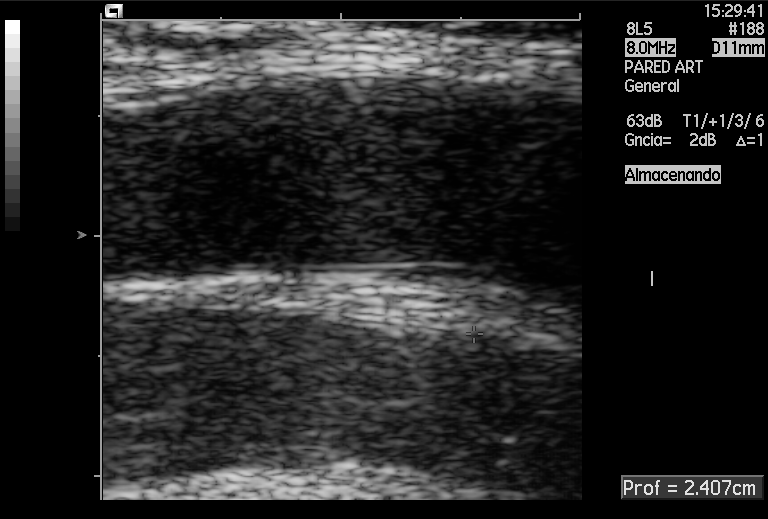
This is a 2D ultrasound frame. Does it show fetal abdomen, fetal brain, fetal femur, fetal thorax, maternal cervix, or other? If it's fetal brain and one of the three standard brain planes (trans-thalamic, trans-cerebellum, trans-ventricular), name which.

Other